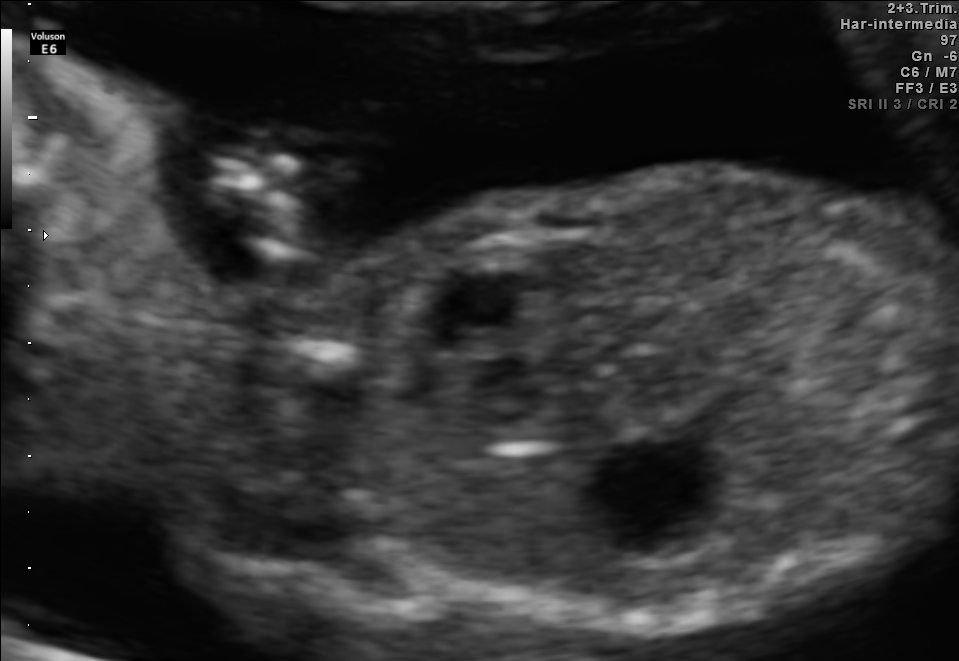
This is a 2D ultrasound frame. Does it show fetal abdomen, fetal brain, fetal femur, fetal thorax, maternal cervix, or other? If it's fetal brain and one of the three standard brain planes (trans-thalamic, trans-cerebellum, trans-ventricular), name which.

Fetal abdomen